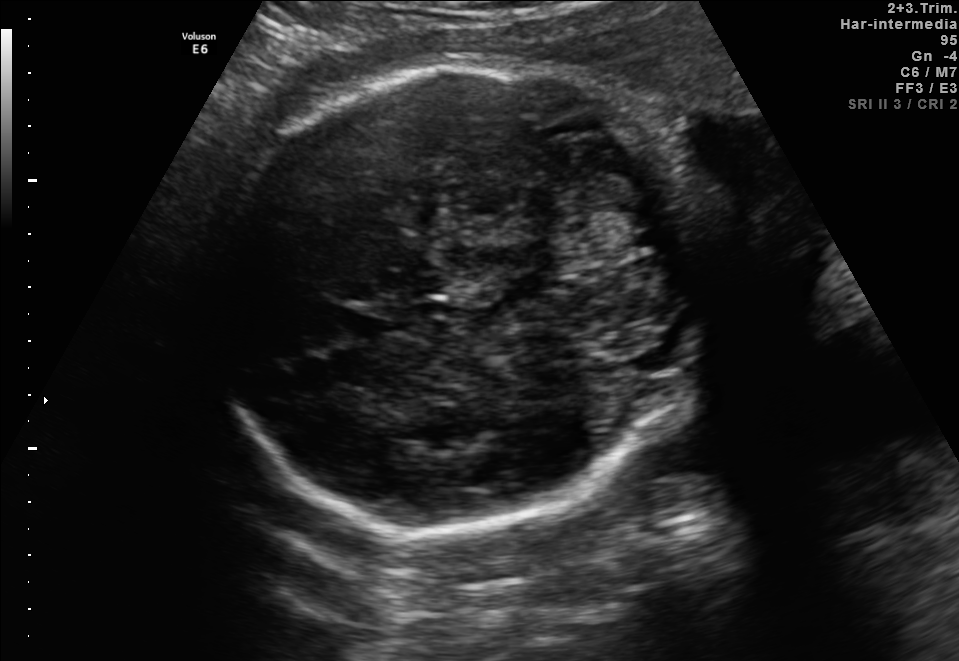
Fetal brain, trans-cerebellum plane. Where is the fetal head?

Head bounding box: [213,57,722,534]